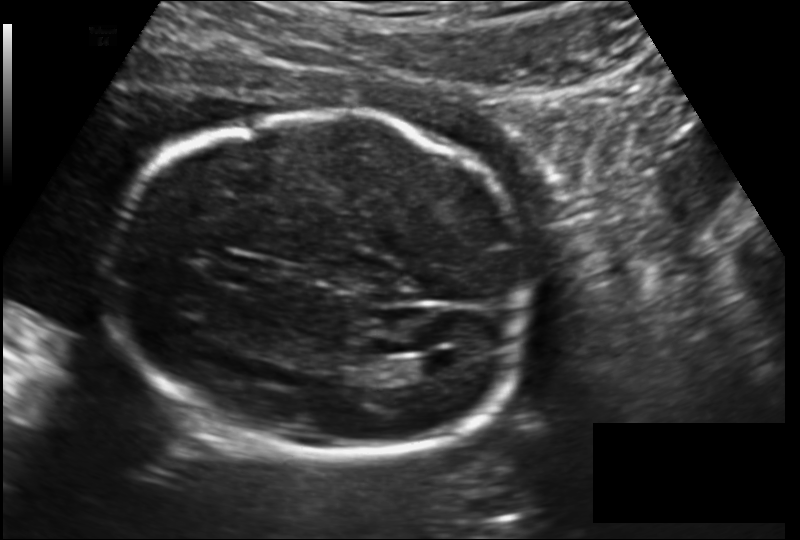
Fetal head ultrasound. Image width: 125.8 mm. Locate the fetal head.

Head: [104,109,536,462]